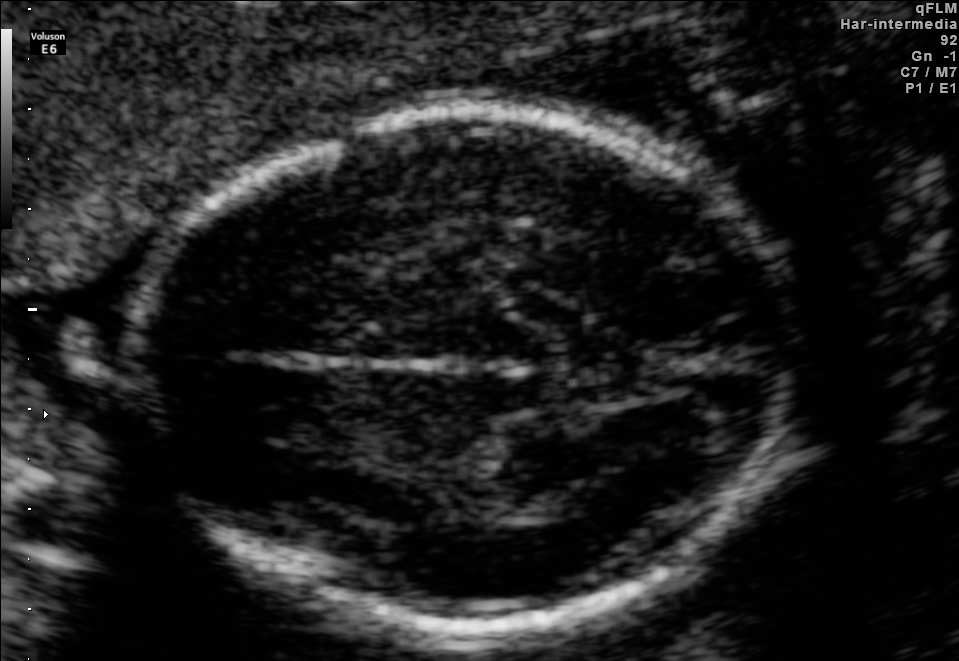
This is a 2D ultrasound frame. Does it show fetal abdomen, fetal brain, fetal femur, fetal thorax, maternal cervix, or other? If it's fetal brain and one of the three standard brain planes (trans-thalamic, trans-cerebellum, trans-ventricular), name which.

Fetal brain (trans-thalamic plane)